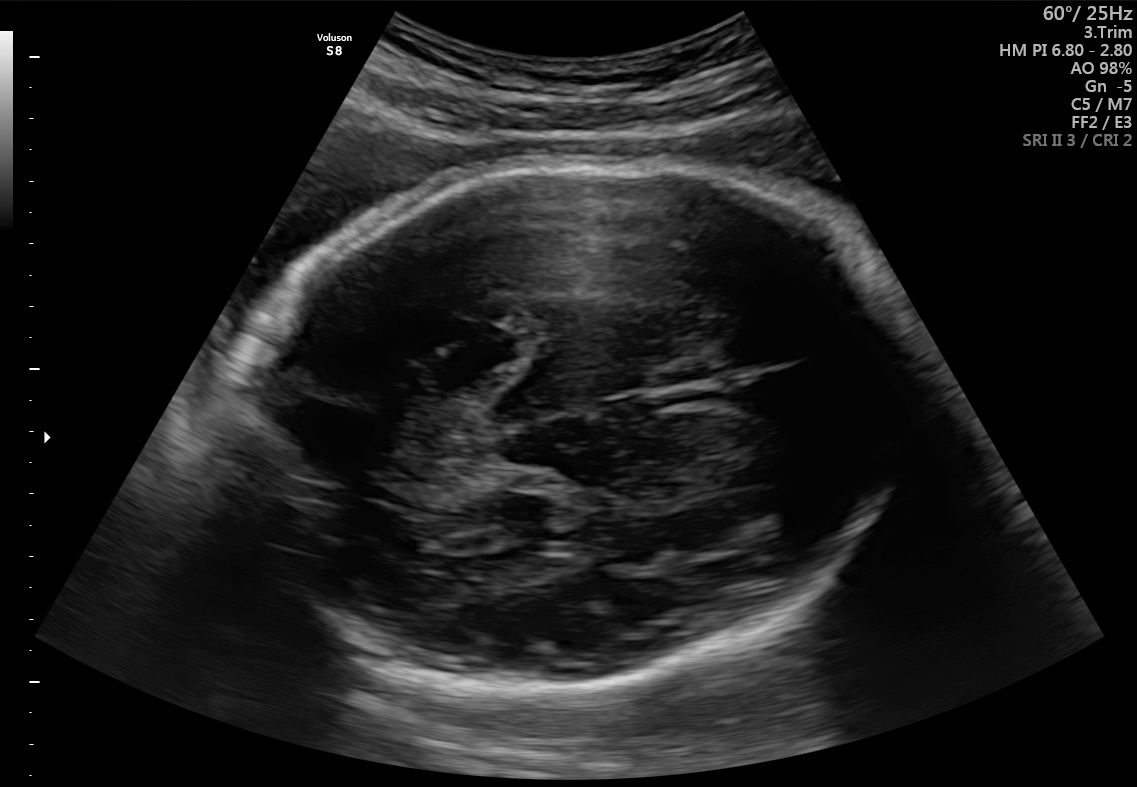
Fetal brain, trans-thalamic plane. Locate the fetal head and, if visible, the cavum septum pellucidum (CSP) and lateral ventricle (LV). Give bounding boxes as [x1,y1,x2,y2].

Head: [243,163,894,686]